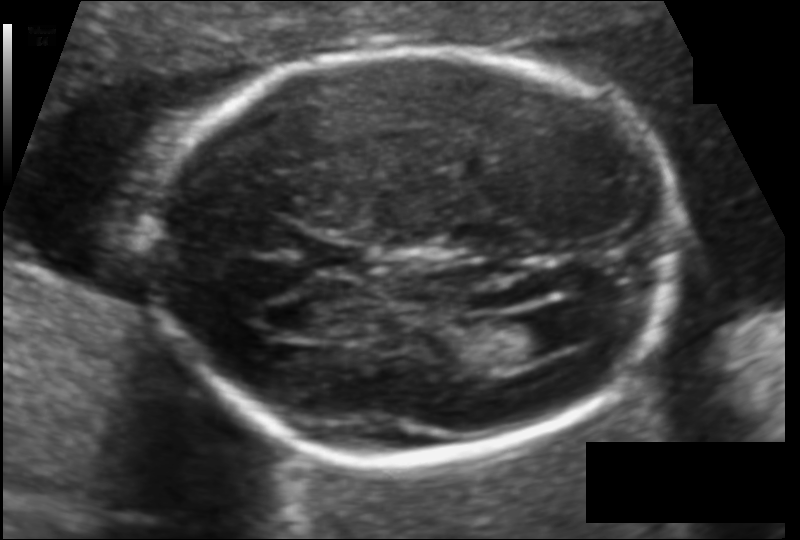
Estimate the fetal head circumference from this 2D ultrasound.

Head circumference: 169.3 mm (image width 89.1 mm).